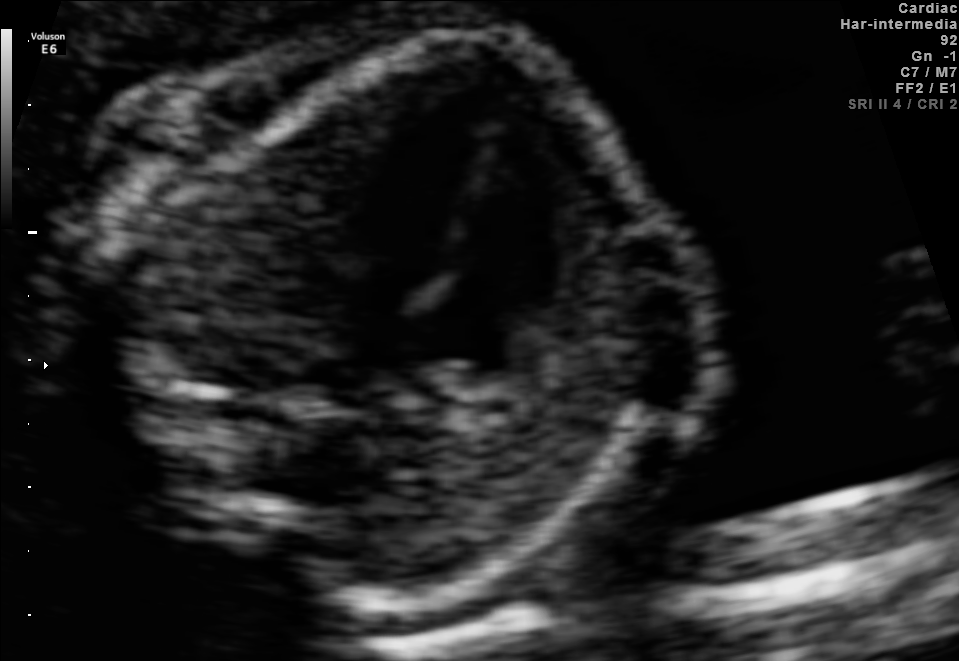
This is a 2D ultrasound frame. Does it show fetal abdomen, fetal brain, fetal femur, fetal thorax, maternal cervix, or other? If it's fetal brain and one of the three standard brain planes (trans-thalamic, trans-cerebellum, trans-ventricular), name which.

Fetal thorax